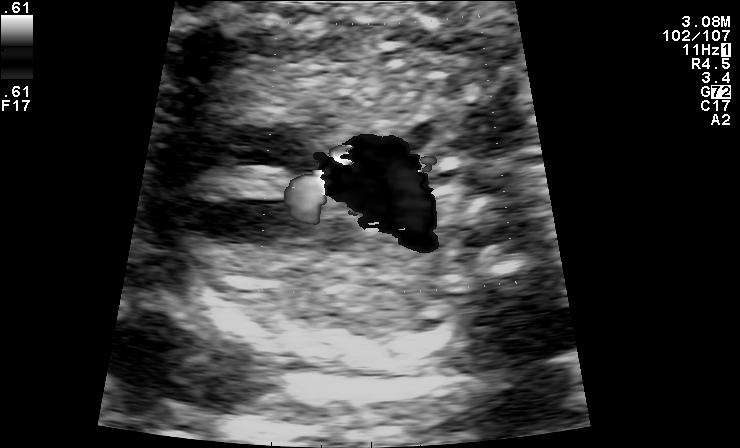
Which standard ultrasound plane is shown: fetal abdomen, fetal brain, fetal femur, fetal thorax, maternal cervix, or other? If it's fetal brain and one of the three standard brain planes (trans-thalamic, trans-cerebellum, trans-ventricular), name which.

Other